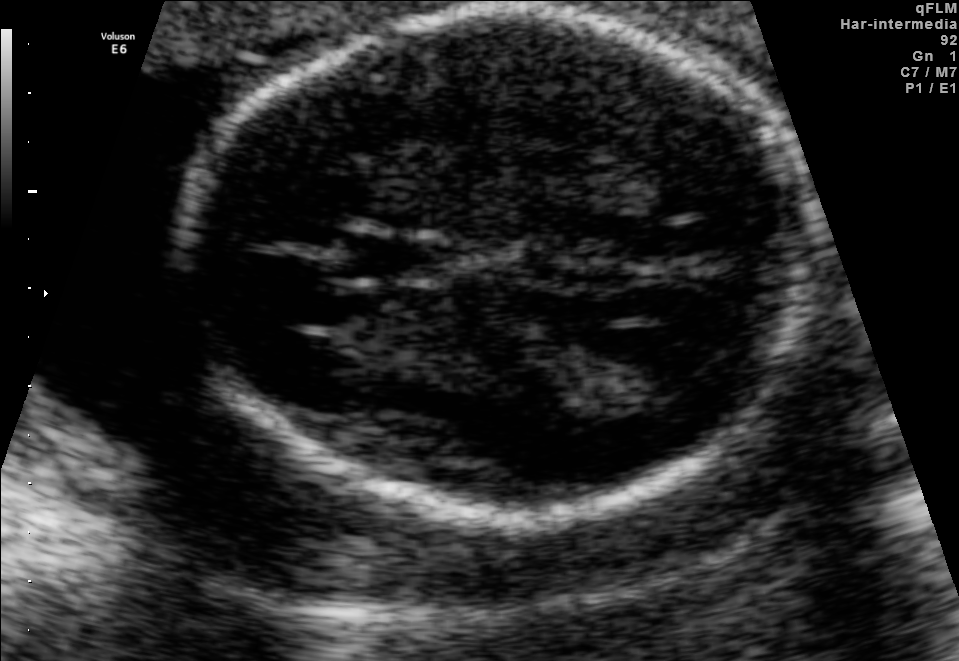
Fetal brain, trans-thalamic plane. Where is the lateral ventricle?

Lateral ventricle bounding box: [572,312,724,424]